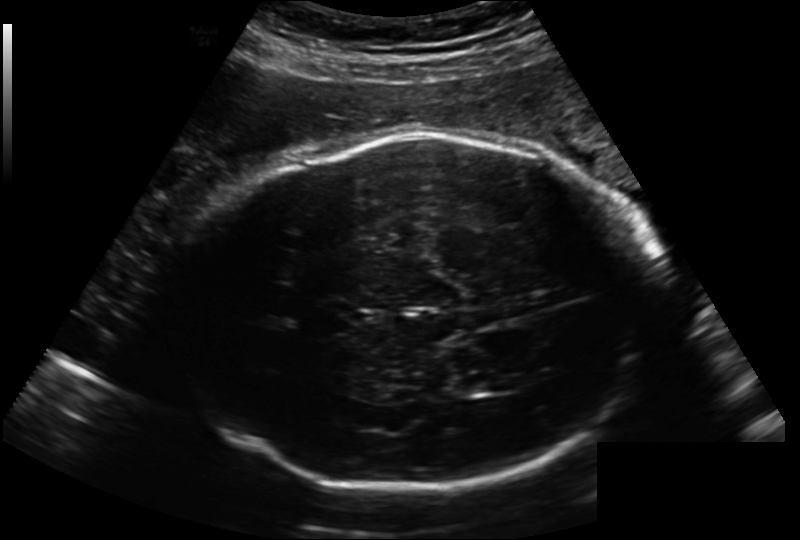
Fetal head ultrasound. Image width: 177.3 mm. Where is the fetal head?

Head bounding box: [170,132,643,493]